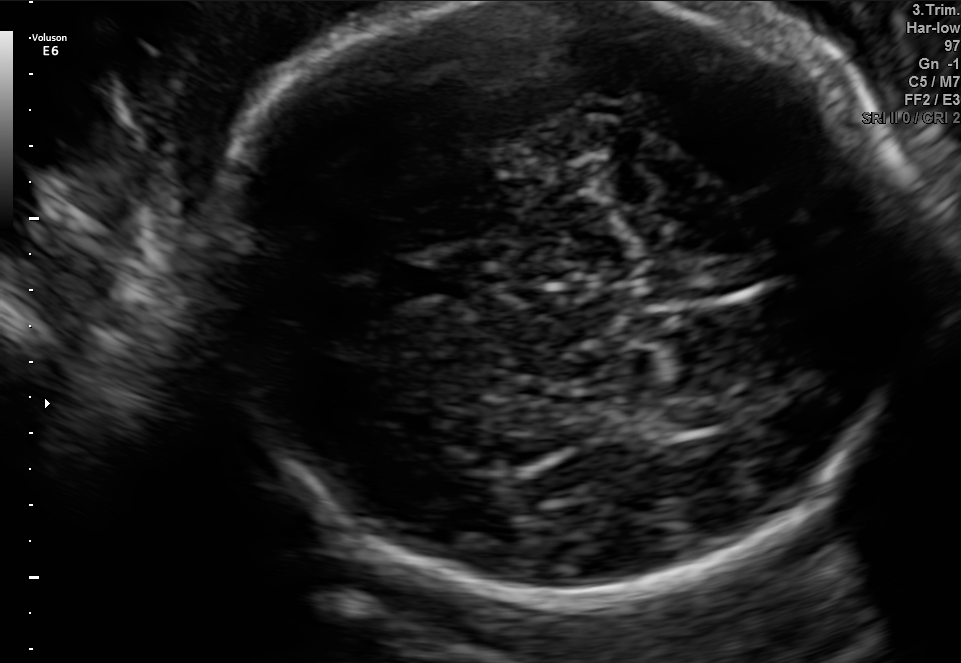
Fetal brain, trans-thalamic plane. Give [x1,y1,x2,y2] bounding boxes for each visible structure among: fetal head, CSP, LV.

Head: [217,1,910,588]
CSP: [396,258,487,305]
Lateral ventricle: [654,393,727,439]